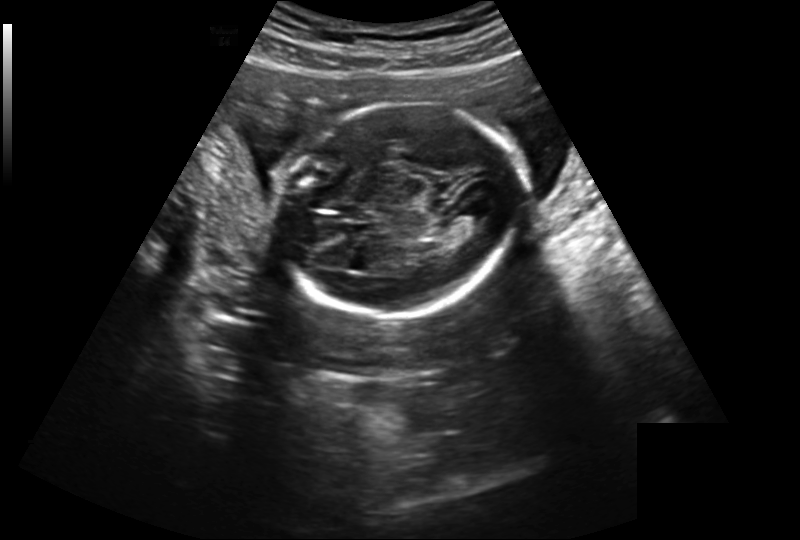
In this fetal head ultrasound, give bounding boxes for the head outline, cavum septum pellucidum (CSP), and lateral ventricle (LV), where visible. Image width: 191.4 mm.

Head: [280,100,521,319]
CSP: [340,203,369,218]
Lateral ventricle: [457,199,490,231]